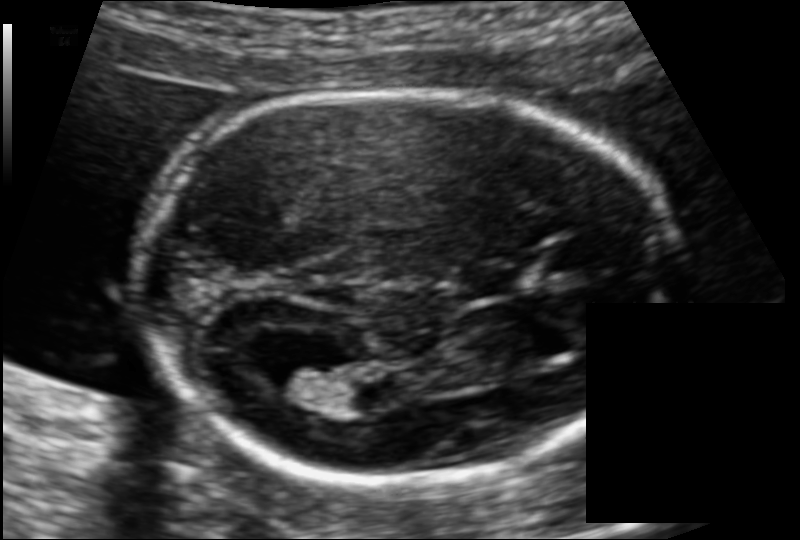
Fetal head ultrasound. Image width: 85.1 mm. Locate the lateral ventricle.

Lateral ventricle: [258,352,344,413]